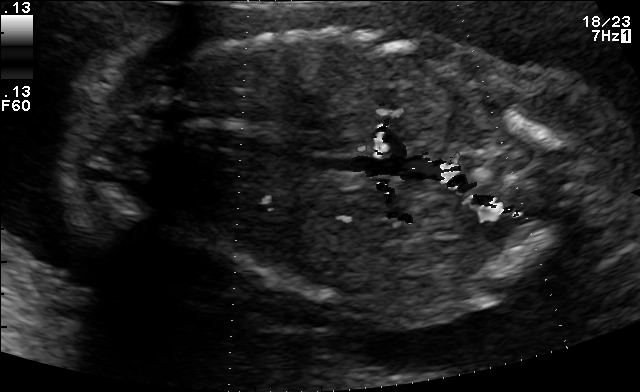
Classify this ultrasound image as one of these — fetal abdomen, fetal brain, fetal femur, fetal thorax, maternal cervix, or other. If it's fetal brain and one of the three standard brain planes (trans-thalamic, trans-cerebellum, trans-ventricular), name which.

Other